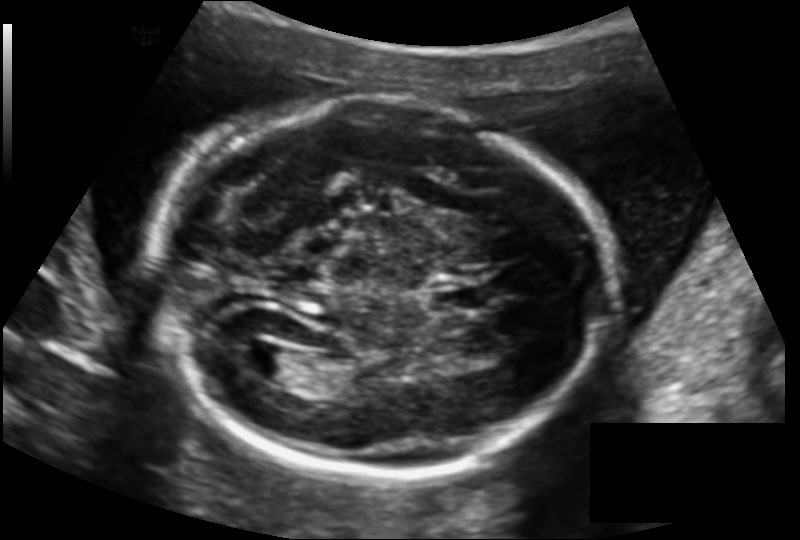
Estimate the fetal head circumference from this 2D ultrasound.

Head circumference: 197.7 mm (image width 116.1 mm).